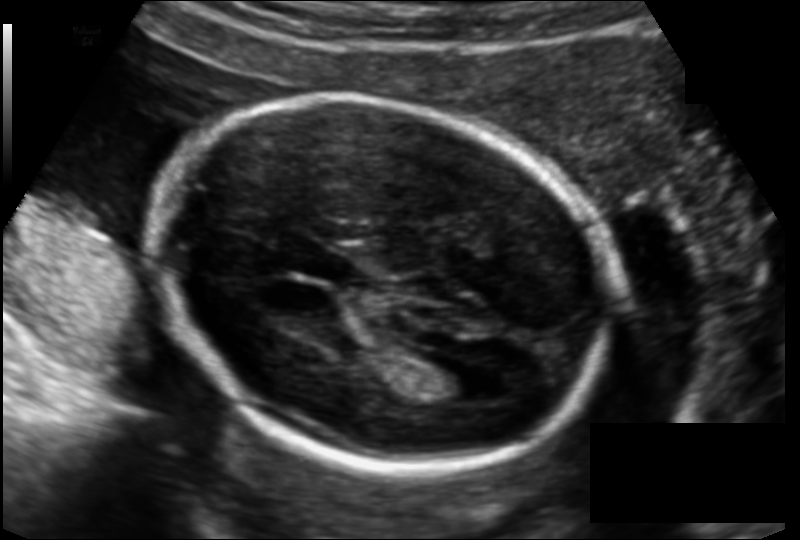
In this fetal head ultrasound, give the bounding box of the lateral ventricle. Image width: 107.7 mm.

[418,359,487,406]